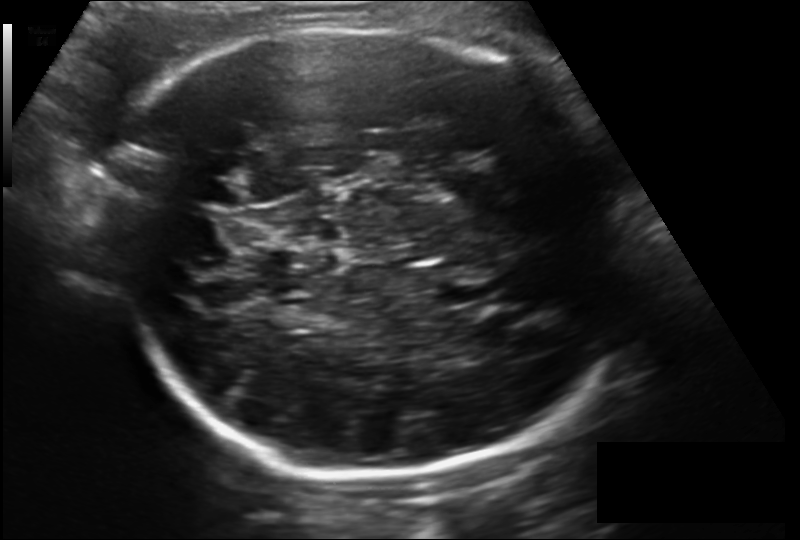
Fetal head ultrasound. Image width: 152.2 mm. Where is the fetal head?

Head bounding box: [97,28,630,476]